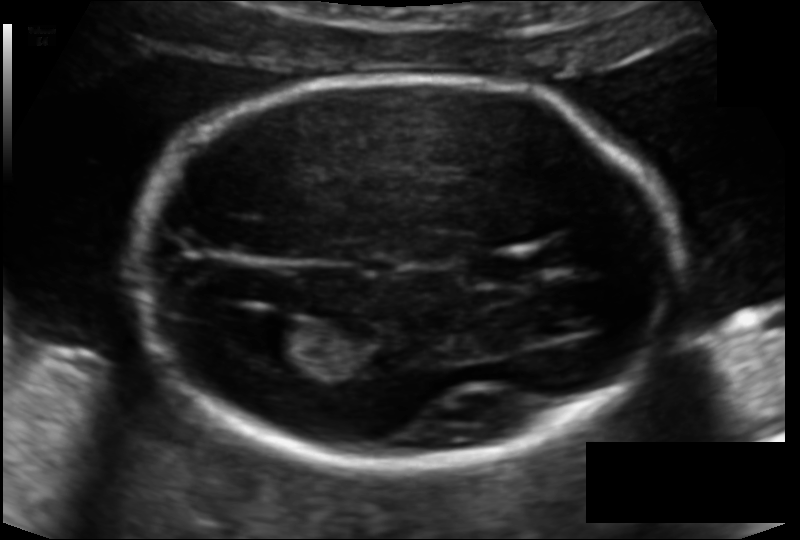
Measure the fetal head circumference shown in this ultrasound image. Image width: 95.2 mm.

Head circumference: 176.7 mm.